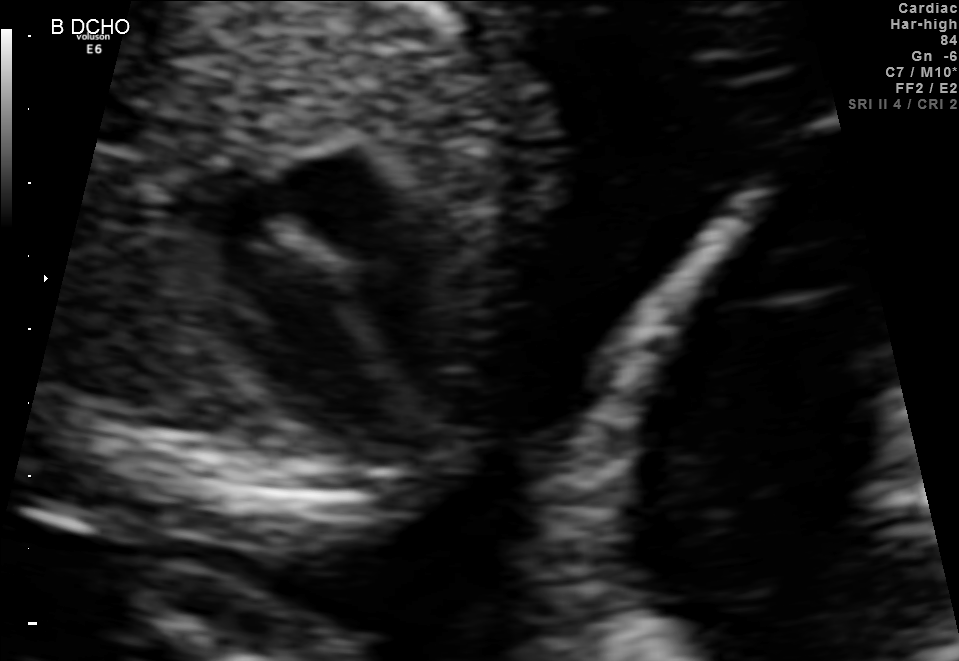
This is a 2D ultrasound frame. Does it show fetal abdomen, fetal brain, fetal femur, fetal thorax, maternal cervix, or other? If it's fetal brain and one of the three standard brain planes (trans-thalamic, trans-cerebellum, trans-ventricular), name which.

Other